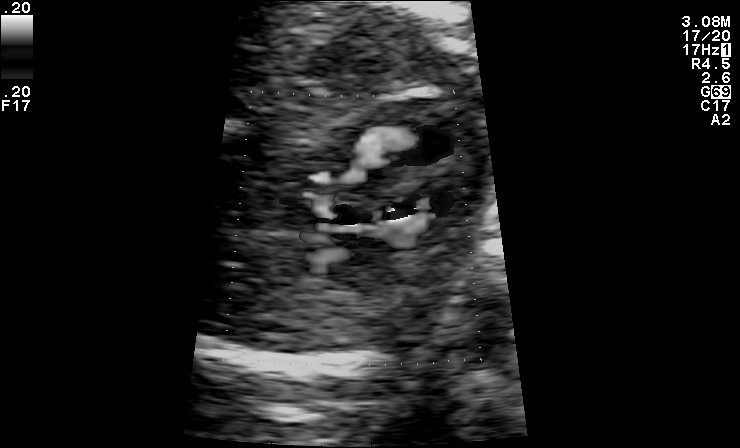
This is a 2D ultrasound frame. Does it show fetal abdomen, fetal brain, fetal femur, fetal thorax, maternal cervix, or other? If it's fetal brain and one of the three standard brain planes (trans-thalamic, trans-cerebellum, trans-ventricular), name which.

Other